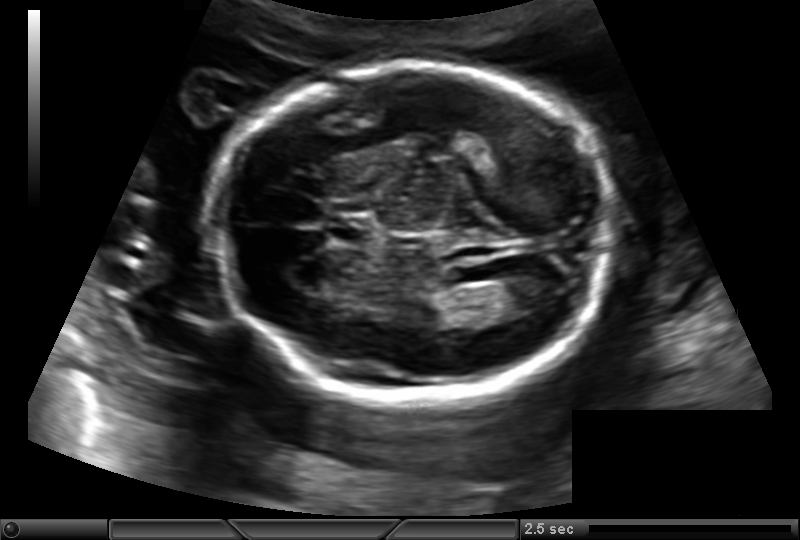
Fetal head ultrasound. Image width: 116.2 mm. Where is the lateral ventricle?

Lateral ventricle bounding box: [488,271,561,320]